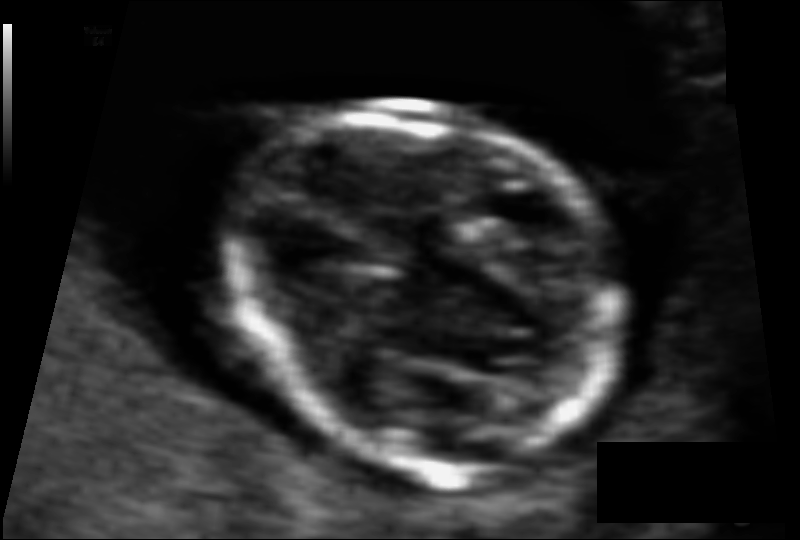
From this fetal ultrasound, estimate the head circumference (image width 50.5 mm).

Head circumference: 75.2 mm.